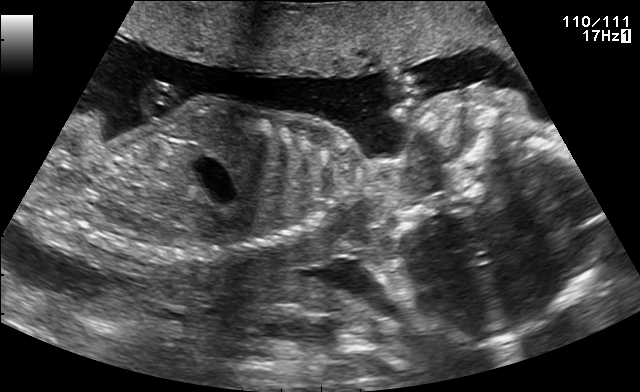
Identify the standard plane in this ultrasound image: fetal abdomen, fetal brain, fetal femur, fetal thorax, maternal cervix, or other. If it's fetal brain and one of the three standard brain planes (trans-thalamic, trans-cerebellum, trans-ventricular), name which.

Other